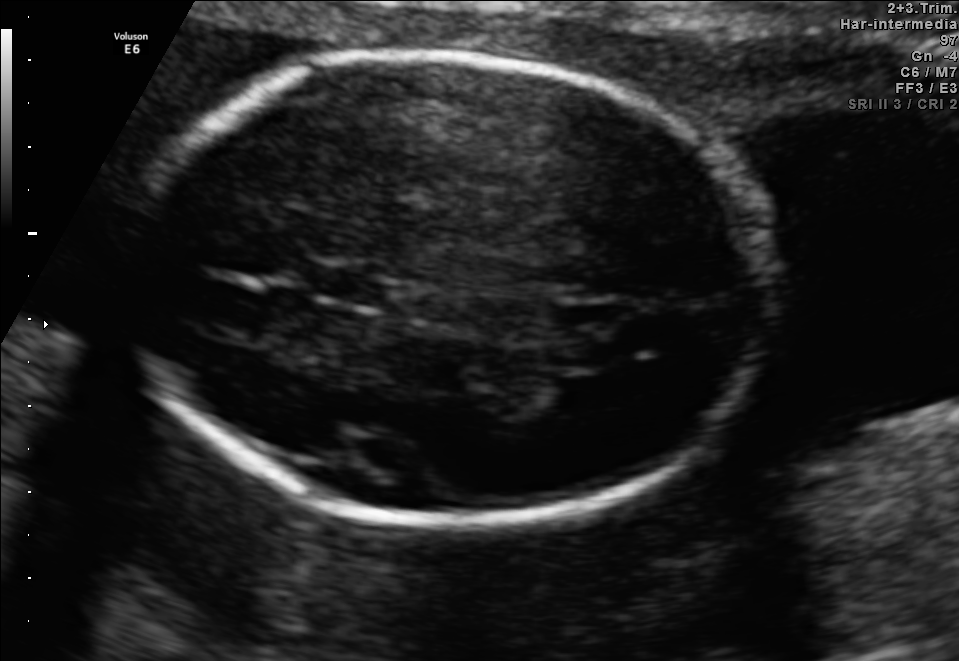
In this fetal brain, trans-thalamic plane, give the bounding box of the fetal head.

[123,54,770,523]